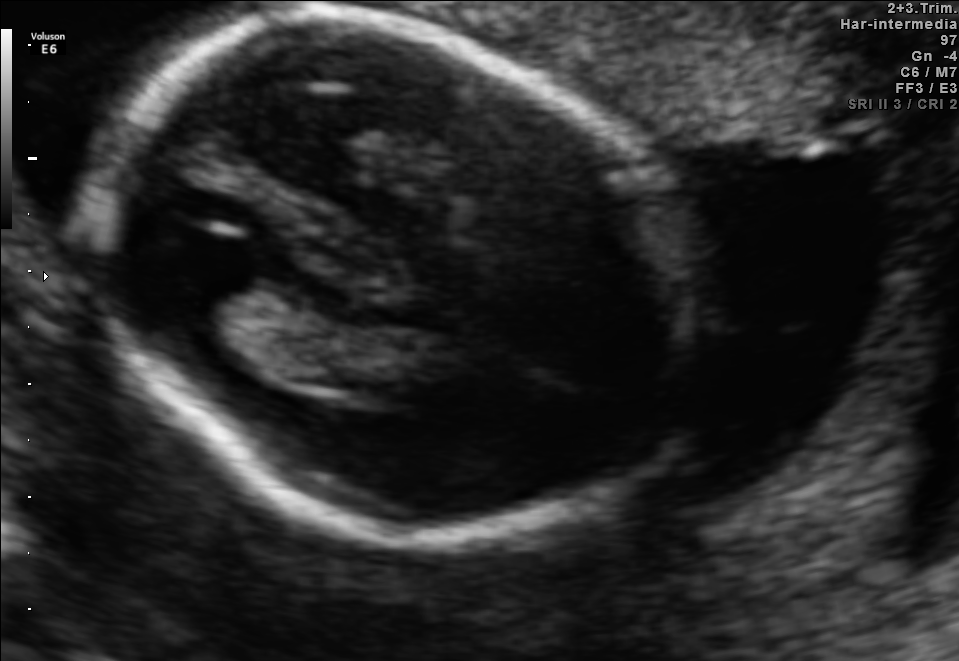
This is a 2D ultrasound frame. Does it show fetal abdomen, fetal brain, fetal femur, fetal thorax, maternal cervix, or other? If it's fetal brain and one of the three standard brain planes (trans-thalamic, trans-cerebellum, trans-ventricular), name which.

Fetal brain (trans-thalamic plane)